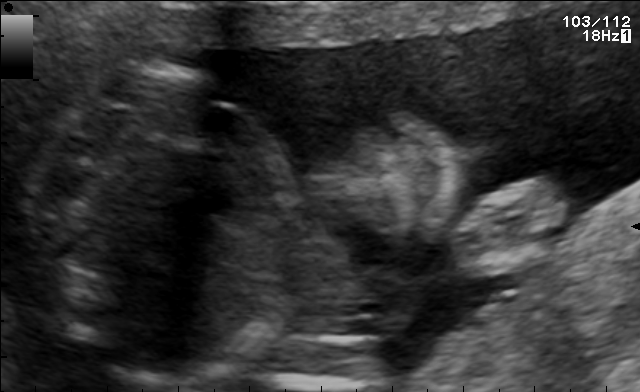
Classify this ultrasound image as one of these — fetal abdomen, fetal brain, fetal femur, fetal thorax, maternal cervix, or other. If it's fetal brain and one of the three standard brain planes (trans-thalamic, trans-cerebellum, trans-ventricular), name which.

Other